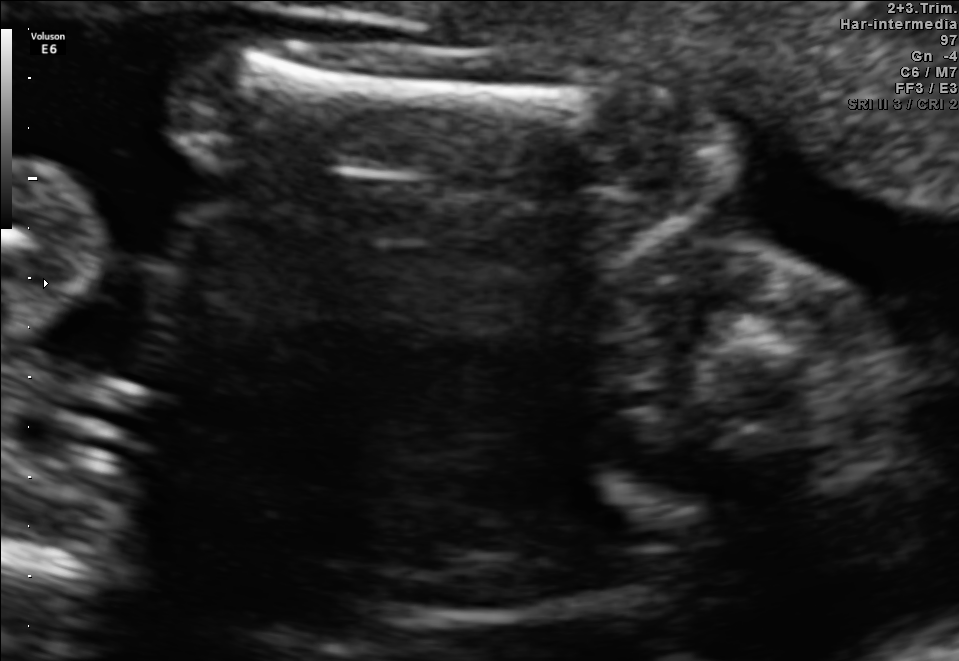
Classify this ultrasound image as one of these — fetal abdomen, fetal brain, fetal femur, fetal thorax, maternal cervix, or other. If it's fetal brain and one of the three standard brain planes (trans-thalamic, trans-cerebellum, trans-ventricular), name which.

Fetal femur